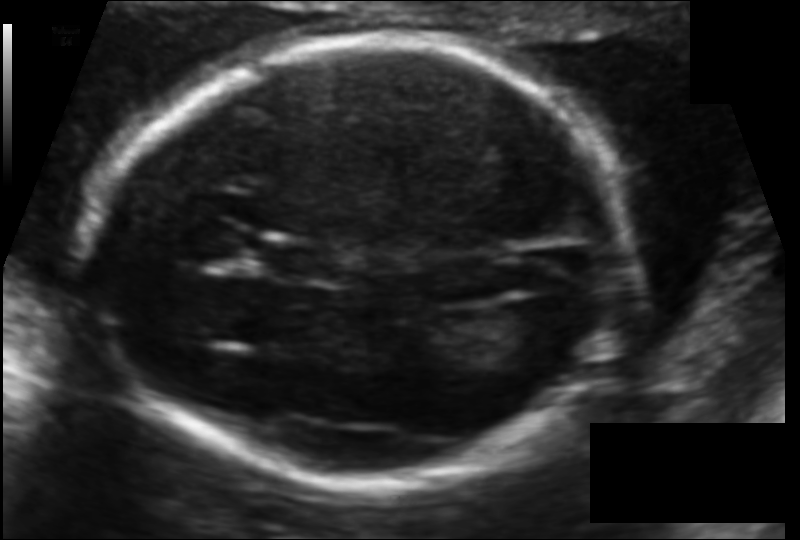
What is the fetal head circumference? Image width is 85.1 mm.

171.3 mm